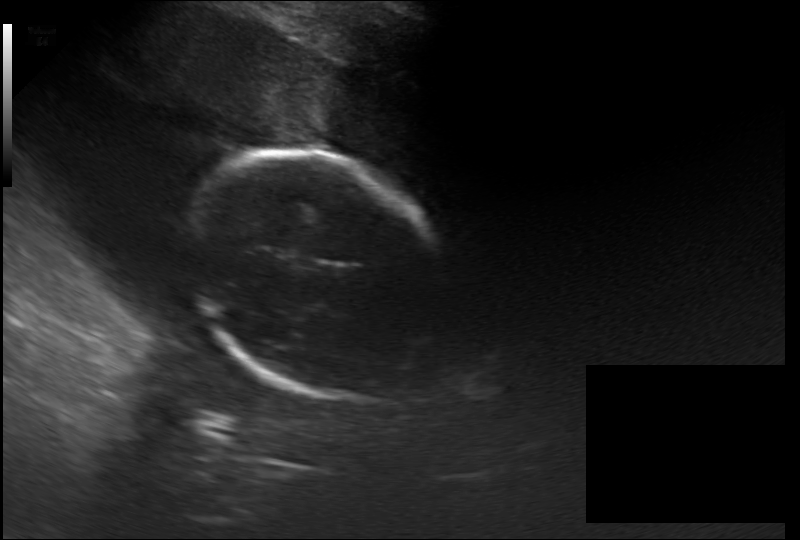
In this fetal head ultrasound, give bounding boxes for the head outline, cavum septum pellucidum (CSP), and lateral ventricle (LV), where visible. Image width: 211.0 mm.

Head: [184,153,455,400]